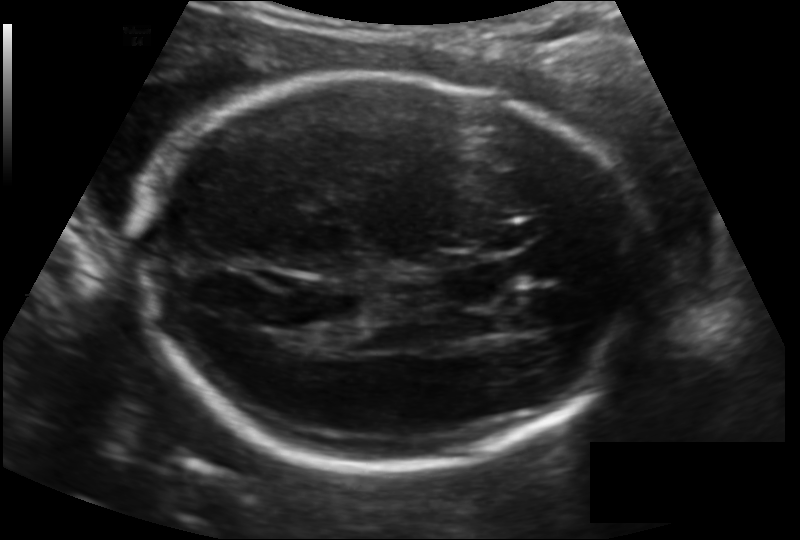
Fetal head ultrasound. Image width: 118.2 mm. Give [x1,y1,x2,y2] bounding boxes for each visible structure among: fetal head, CSP, LV.

Head: [141,76,641,469]